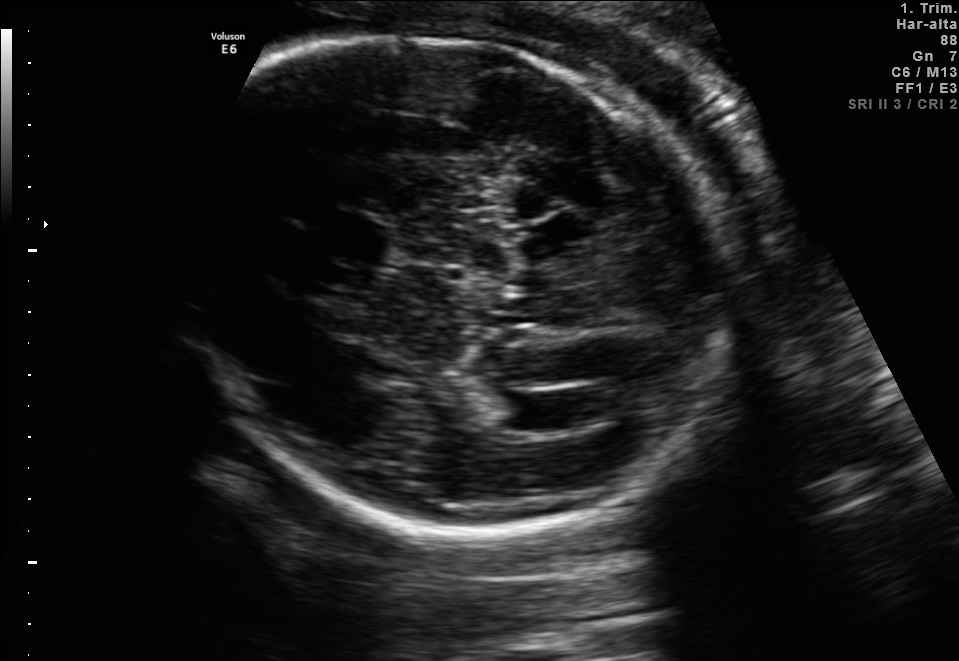
Fetal brain, trans-ventricular plane. Where is the fetal head?

Head bounding box: [155,28,758,545]